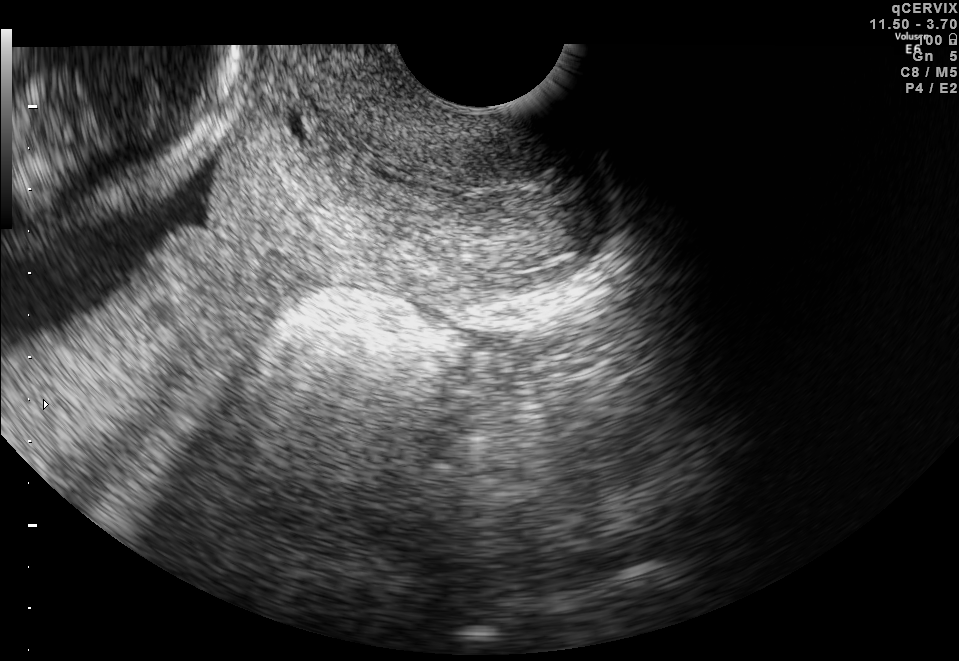
Classify this ultrasound image as one of these — fetal abdomen, fetal brain, fetal femur, fetal thorax, maternal cervix, or other. If it's fetal brain and one of the three standard brain planes (trans-thalamic, trans-cerebellum, trans-ventricular), name which.

Maternal cervix